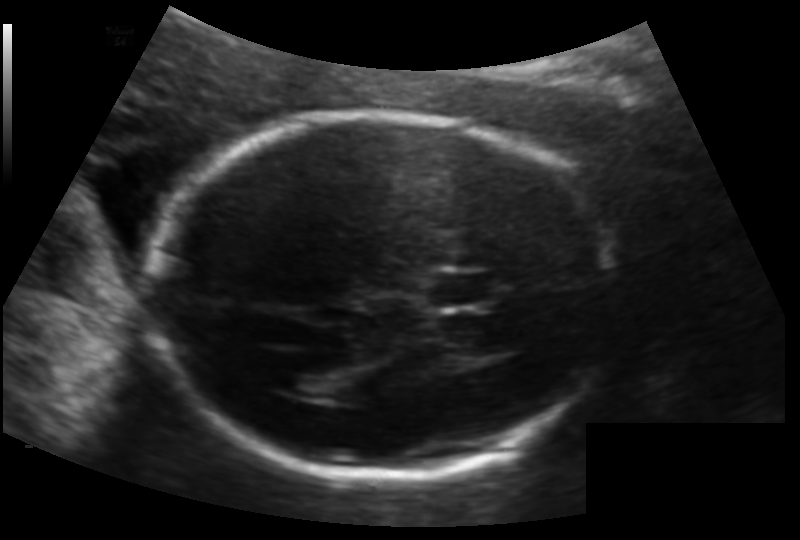
Fetal head ultrasound. Image width: 106.4 mm. Locate the fetal head and, if visible, the cavum septum pellucidum (CSP) and lateral ventricle (LV). Give bounding boxes as [x1,y1,x2,y2].

Head: [157,113,618,481]
CSP: [425,268,498,310]
Lateral ventricle: [276,369,330,398]